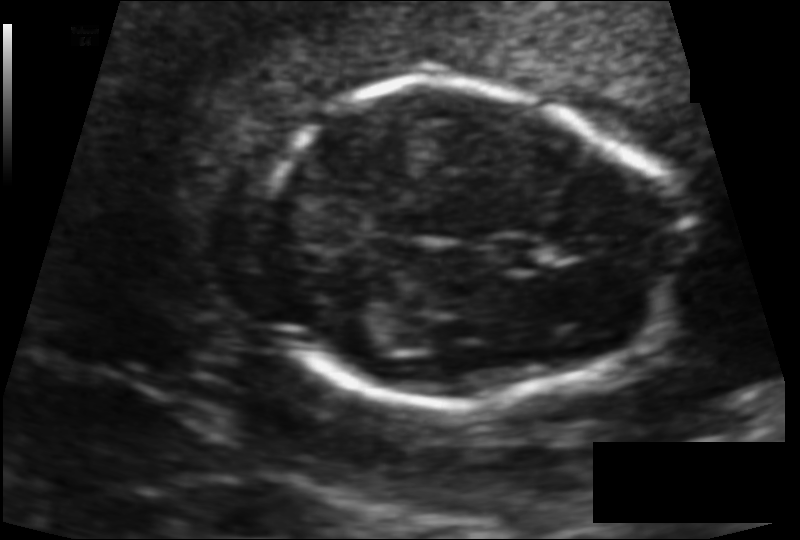
In this fetal head ultrasound, give the bounding box of the lateral ventricle. Image width: 80.4 mm.

[331,313,392,351]